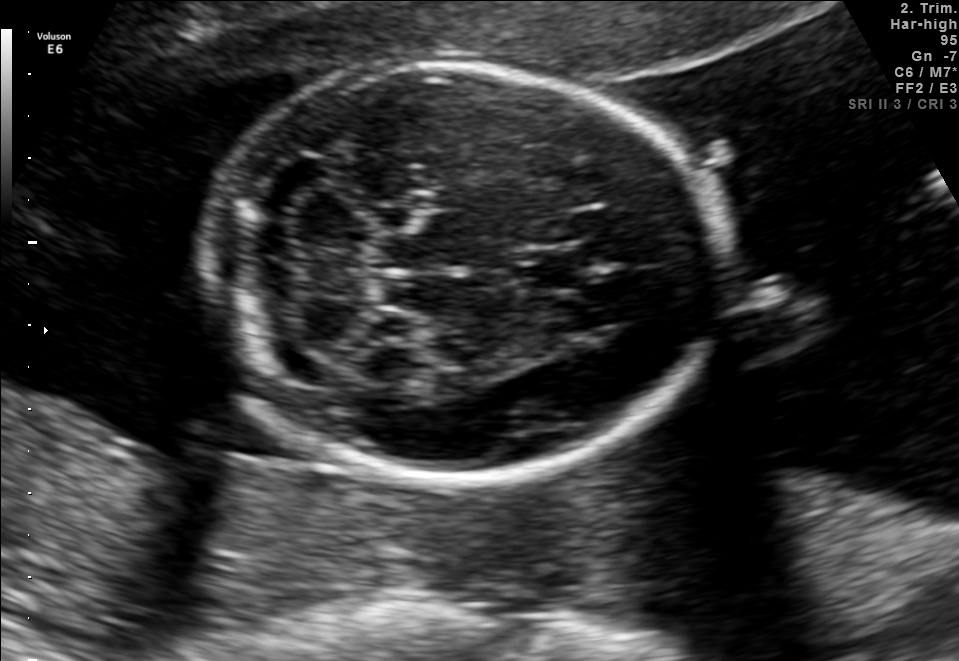
Fetal brain, trans-cerebellum plane. Where is the fetal head?

Head bounding box: [207,68,724,481]